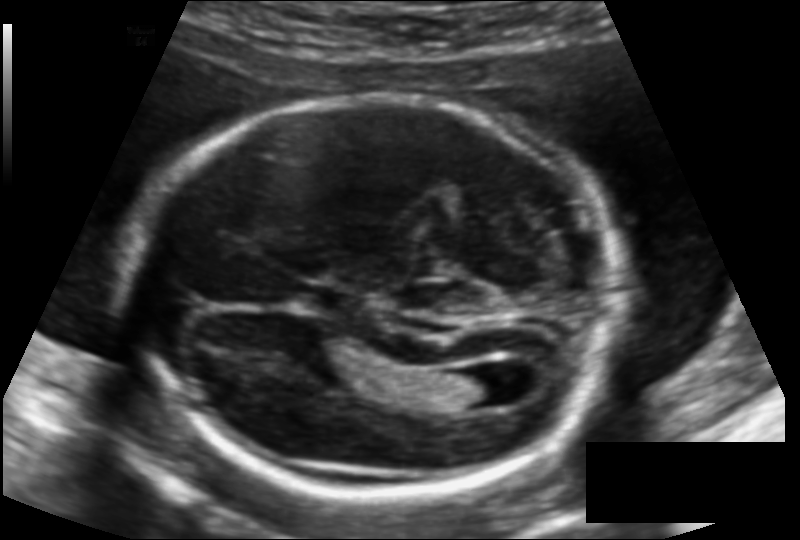
In this fetal head ultrasound, give the bounding box of the fetal head. Image width: 99.7 mm.

[133,95,614,494]